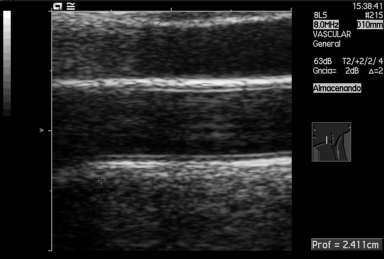
Classify this ultrasound image as one of these — fetal abdomen, fetal brain, fetal femur, fetal thorax, maternal cervix, or other. If it's fetal brain and one of the three standard brain planes (trans-thalamic, trans-cerebellum, trans-ventricular), name which.

Other